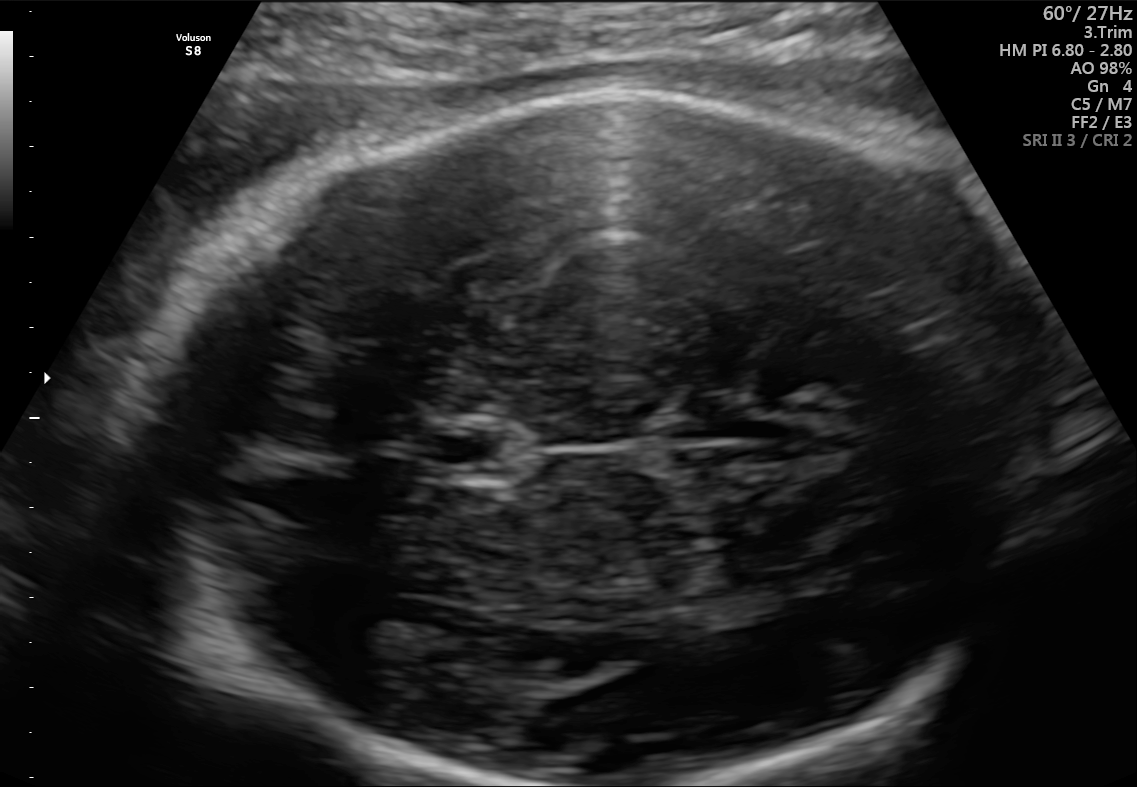
Fetal brain, trans-thalamic plane. Where is the cavum septum pellucidum?

CSP bounding box: [421,422,517,479]